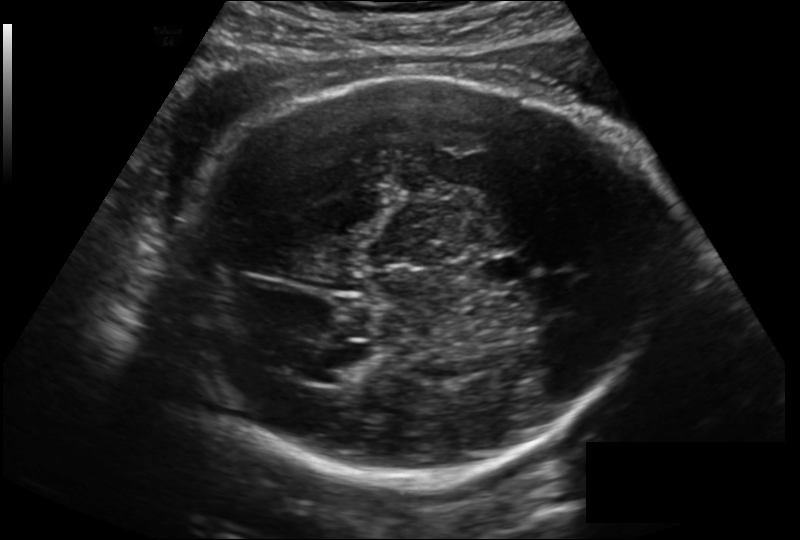
Fetal head ultrasound. Image width: 159.3 mm. Where is the lateral ventricle?

Lateral ventricle bounding box: [313,348,372,386]